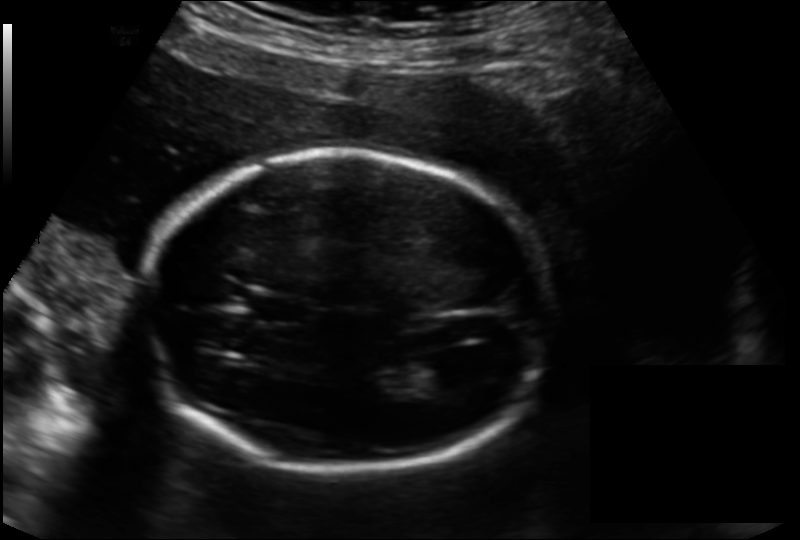
Fetal head ultrasound. Image width: 133.1 mm. Where is the lateral ventricle?

Lateral ventricle bounding box: [395,353,462,398]